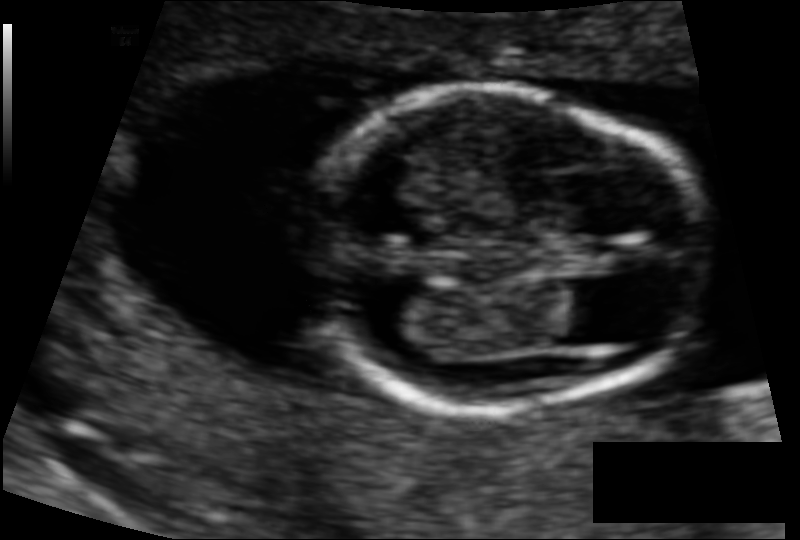
In this fetal head ultrasound, give bounding boxes for the head outline, cavum septum pellucidum (CSP), and lateral ventricle (LV), where visible. Image width: 67.4 mm.

Head: [302,88,707,409]